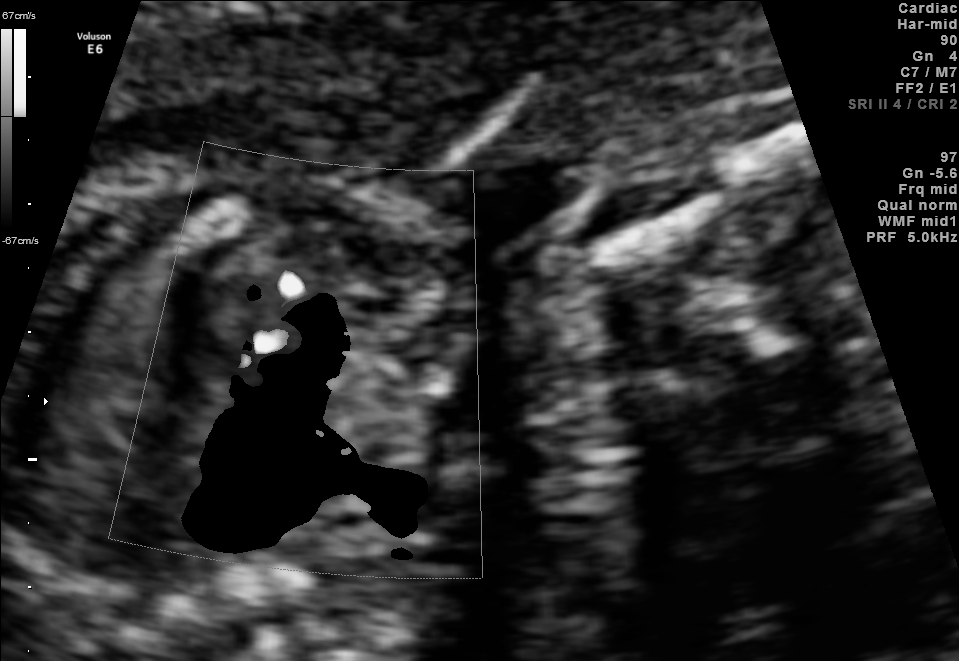
Classify this ultrasound image as one of these — fetal abdomen, fetal brain, fetal femur, fetal thorax, maternal cervix, or other. If it's fetal brain and one of the three standard brain planes (trans-thalamic, trans-cerebellum, trans-ventricular), name which.

Other